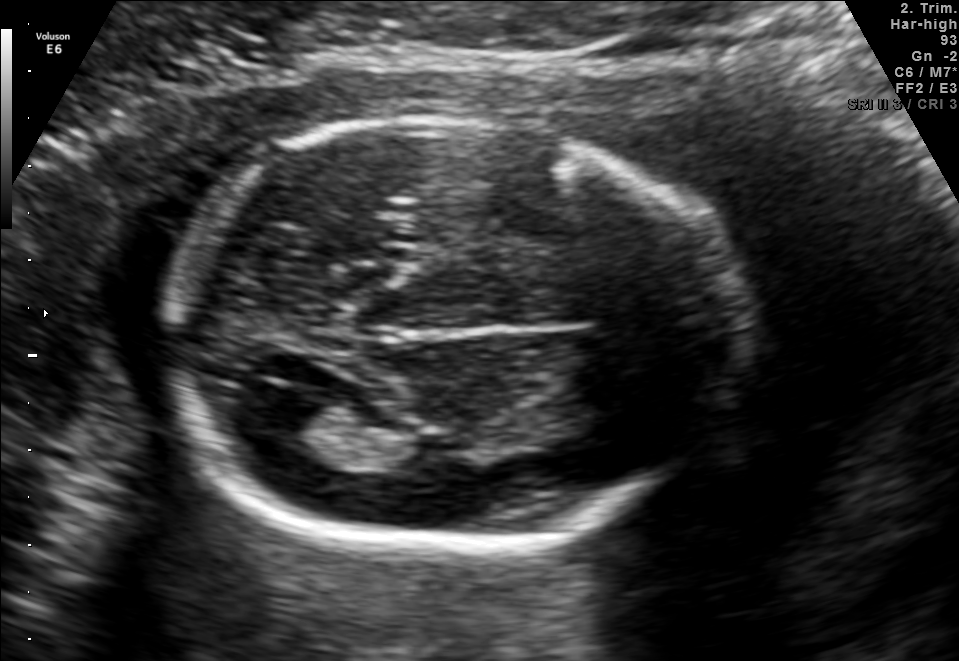
Fetal brain, trans-ventricular plane. Where is the lateral ventricle?

Lateral ventricle bounding box: [247,381,328,446]